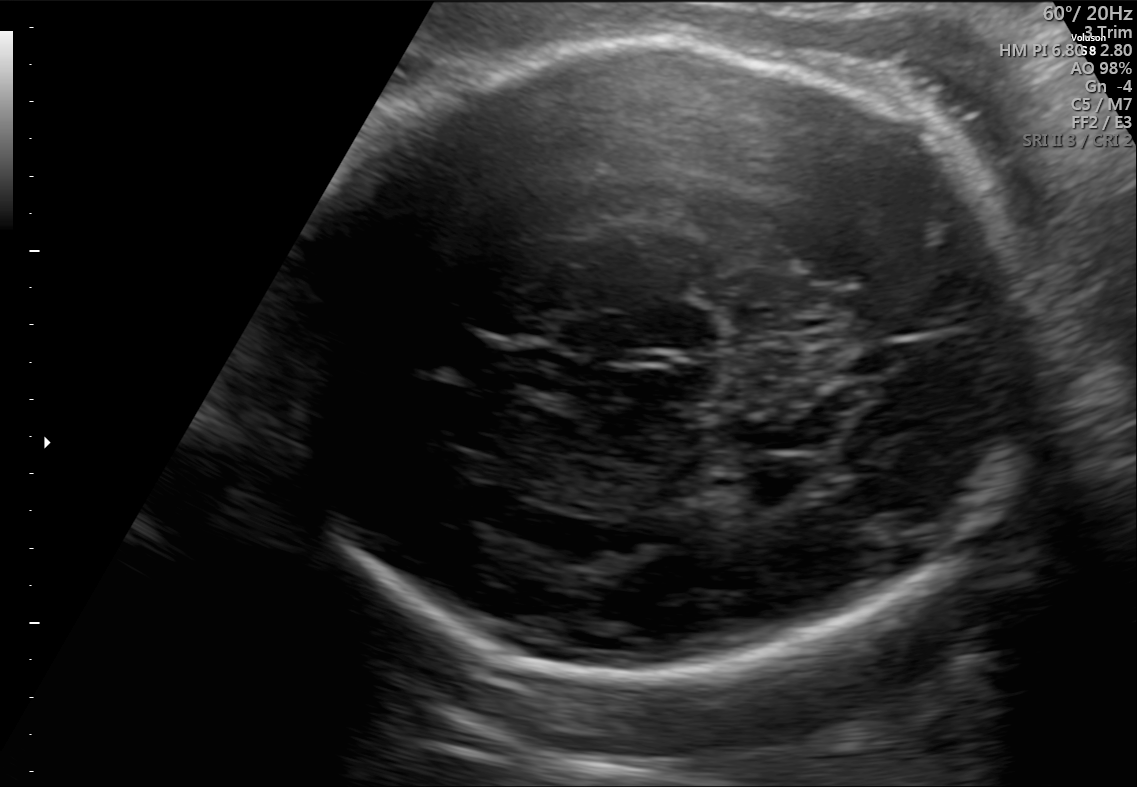
Fetal brain, trans-thalamic plane. Locate the fetal head and, if visible, the cavum septum pellucidum (CSP) and lateral ventricle (LV). Give bounding boxes as [x1,y1,x2,y2].

Head: [270,39,1030,676]